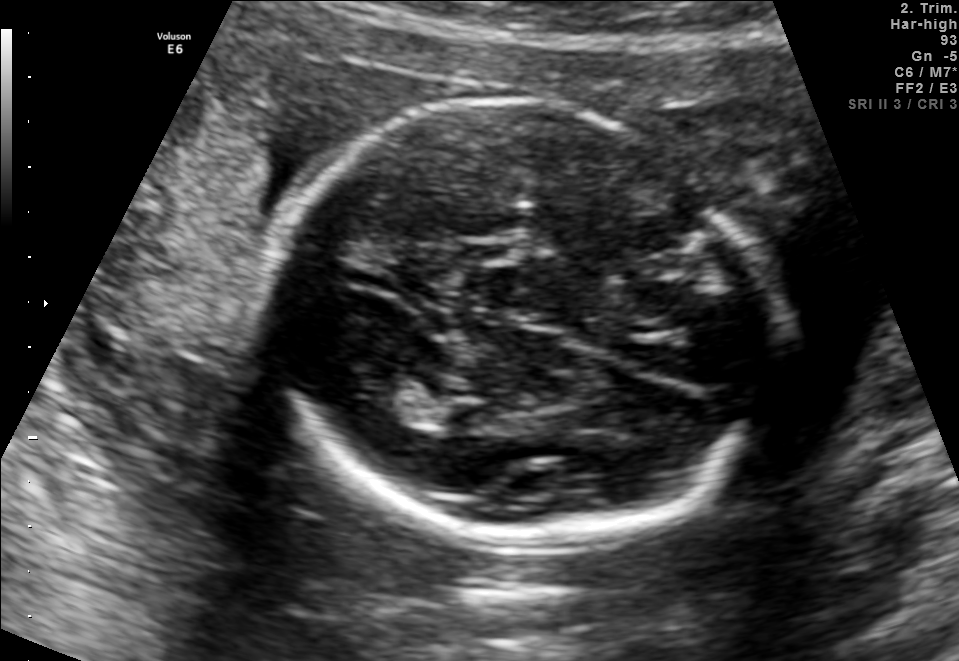
Fetal brain, trans-thalamic plane. Give [x1,y1,x2,y2] bounding boxes for each visible structure among: fetal head, CSP, LV.

Head: [269,93,782,532]
Lateral ventricle: [364,375,456,432]